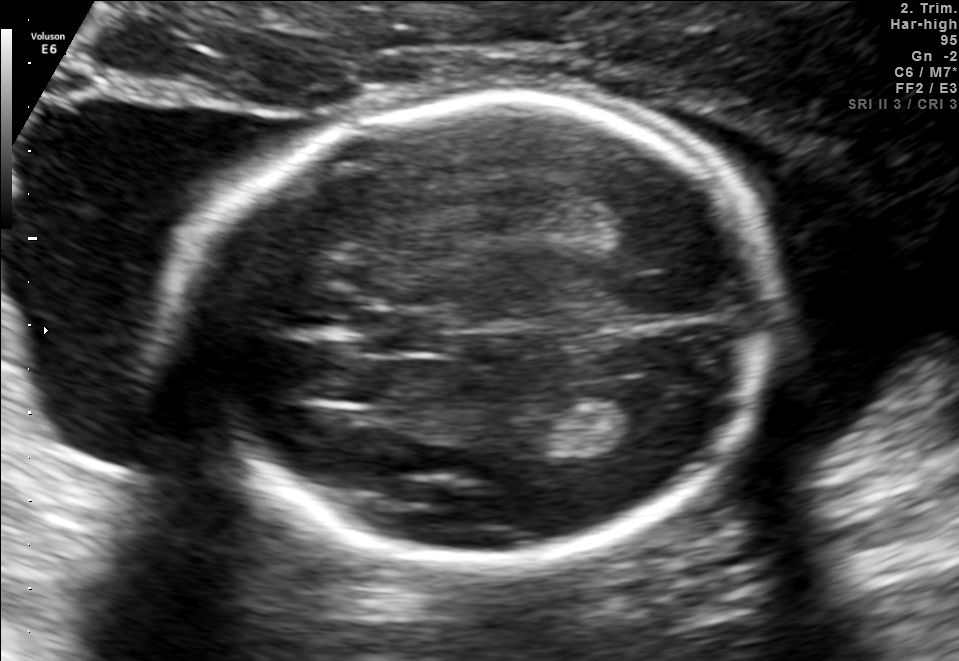
Fetal brain, trans-thalamic plane. Give [x1,y1,x2,y2] bounding boxes for each visible structure among: fetal head, CSP, LV.

Head: [186,97,777,554]
CSP: [360,313,443,352]
Lateral ventricle: [574,372,673,456]